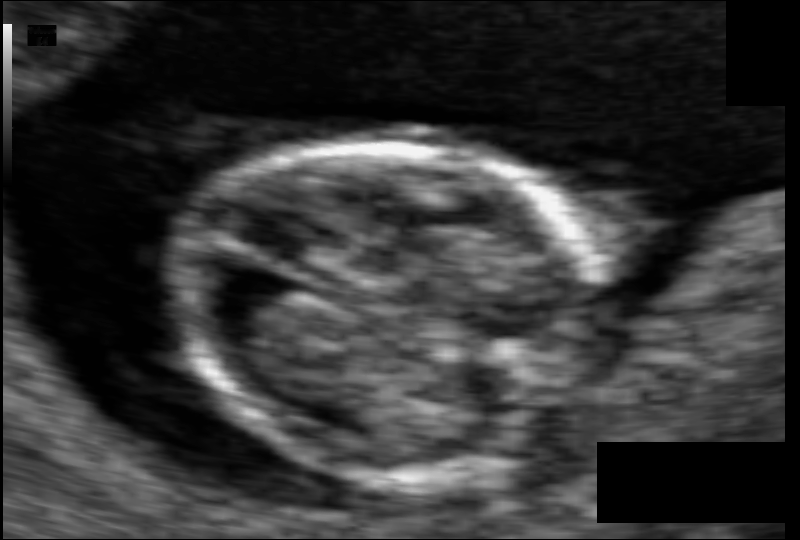
In this fetal head ultrasound, give the bounding box of the fetal head. Image width: 43.6 mm.

[173,144,606,478]